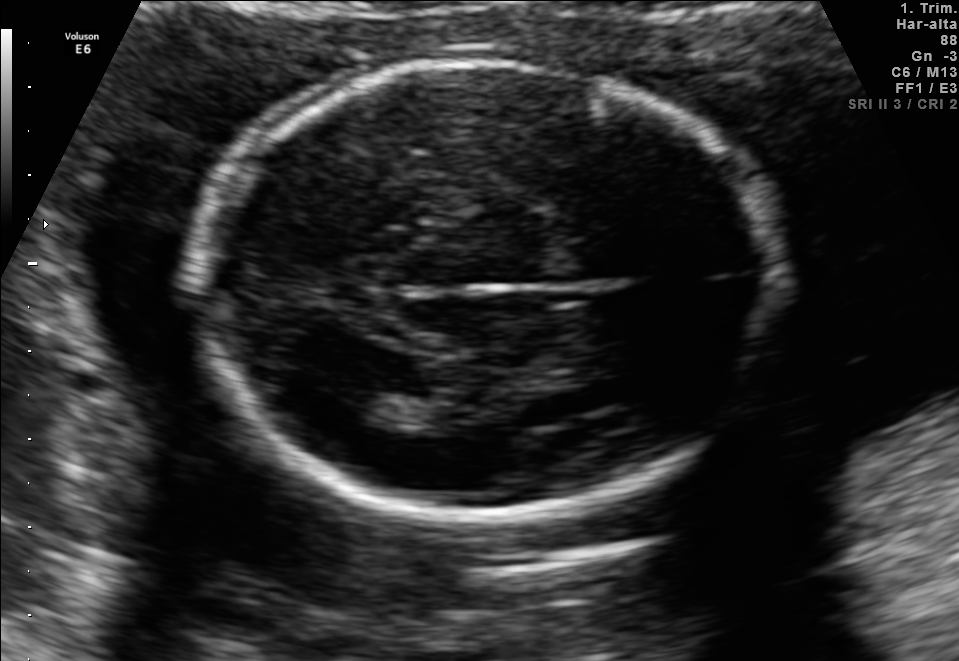
Fetal brain, trans-thalamic plane. Where is the lateral ventricle?

Lateral ventricle bounding box: [325,376,405,434]